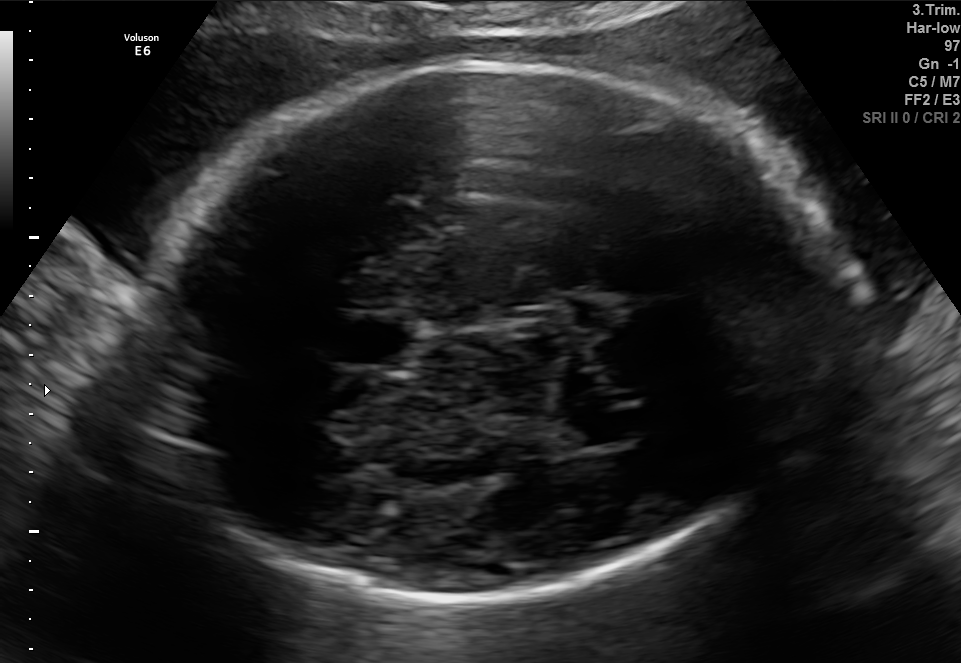
Fetal brain, trans-thalamic plane. Give [x1,y1,x2,y2] bounding boxes for each visible structure among: fetal head, CSP, LV.

Head: [138,61,847,596]
CSP: [337,317,408,366]
Lateral ventricle: [562,406,644,449]